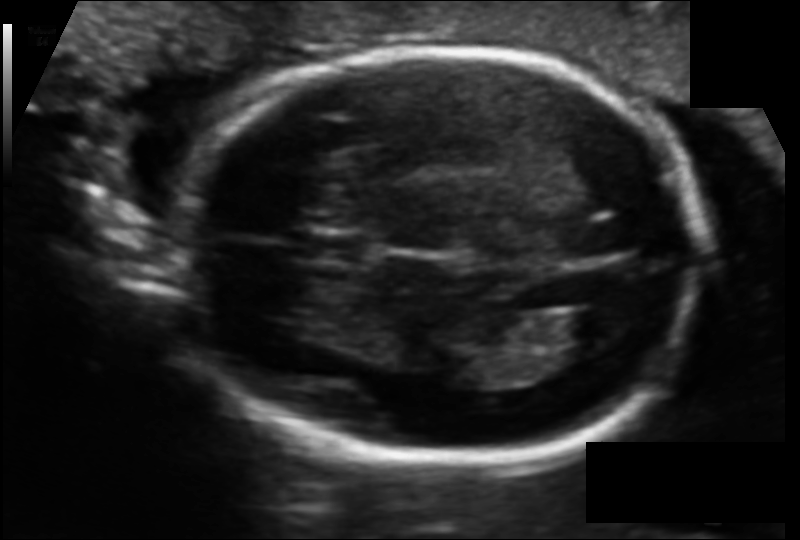
What is the fetal head circumference? Image width is 86.3 mm.

166.9 mm